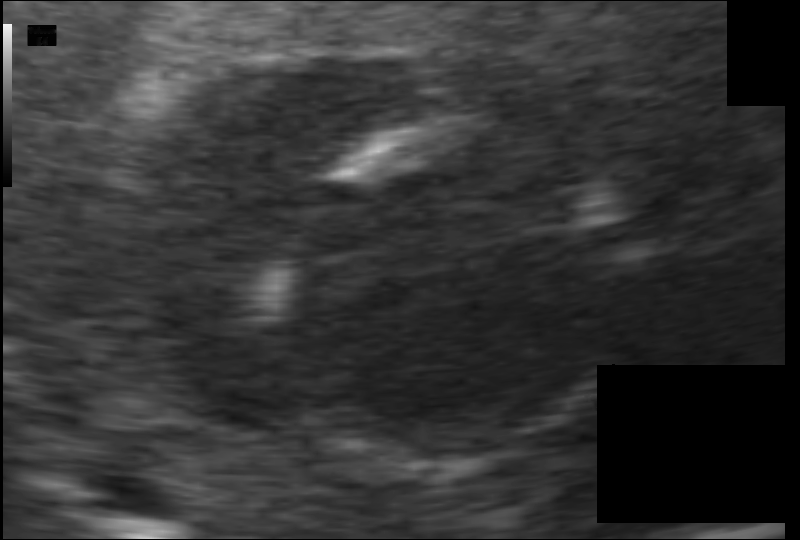
From this fetal ultrasound, estimate the head circumference (image width 55.7 mm).

Head circumference: 80.8 mm.